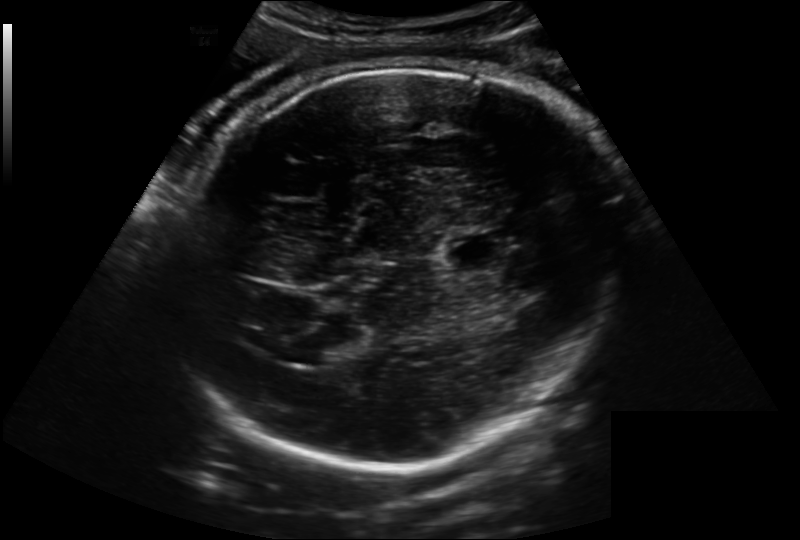
Fetal head ultrasound. Image width: 177.3 mm. Locate the lateral ventricle.

Lateral ventricle: [295,334,348,367]